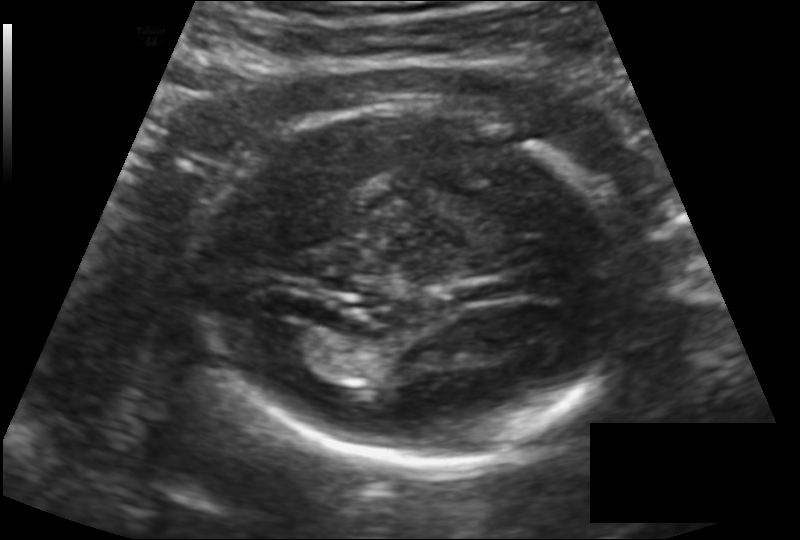
What is the fetal head circumference? Image width is 113.7 mm.

178.3 mm